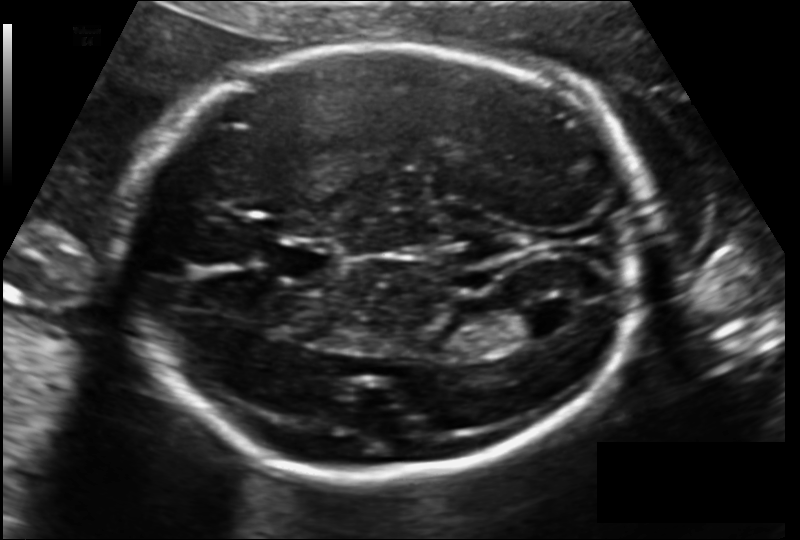
Estimate the fetal head circumference from this 2D ultrasound.

Head circumference: 231.2 mm (image width 118.5 mm).